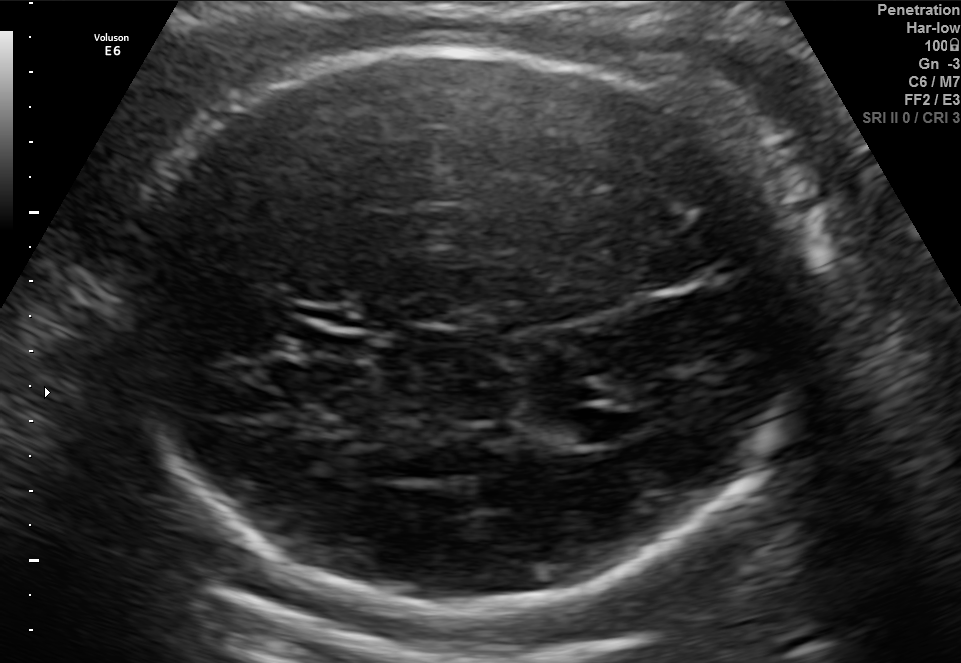
In this fetal brain, trans-ventricular plane, give the bounding box of the fetal head.

[101,38,832,615]